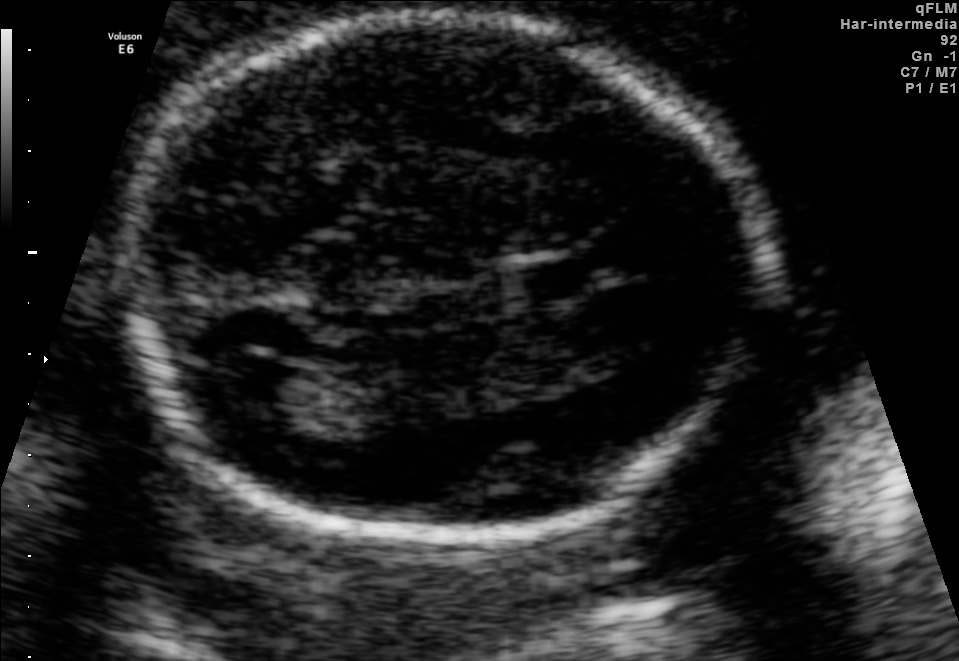
In this fetal brain, trans-ventricular plane, give the bounding box of the lateral ventricle.

[210,352,325,420]